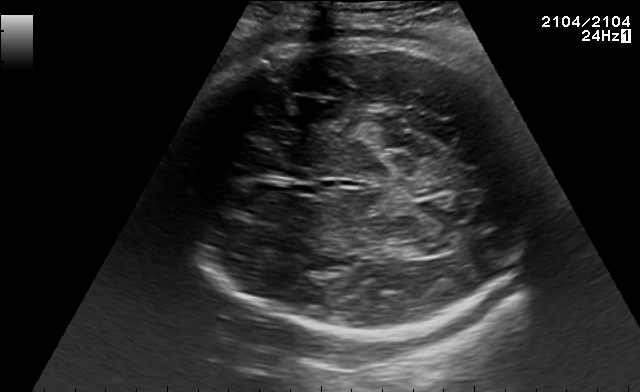
In this fetal brain, trans-thalamic plane, give the bounding box of the lateral ventricle.

[412,234,459,258]